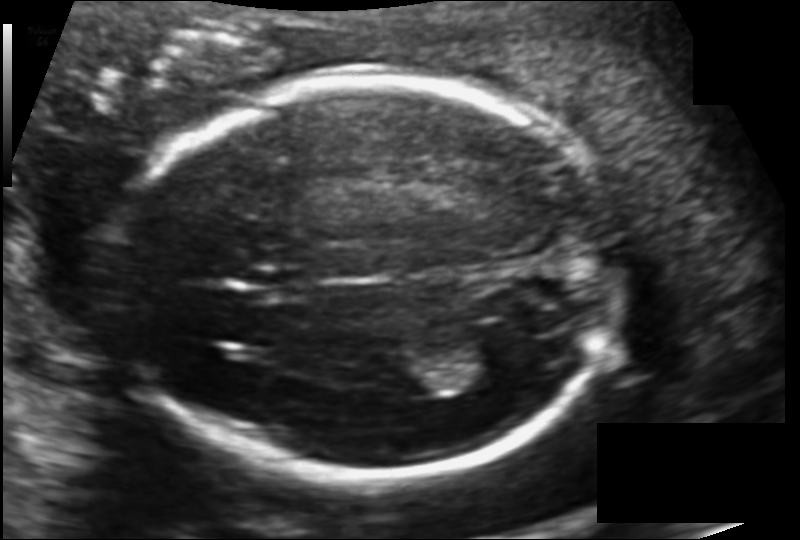
Measure the fetal head circumference shown in this ultrasound image. Image width: 101.2 mm.

Head circumference: 184.6 mm.